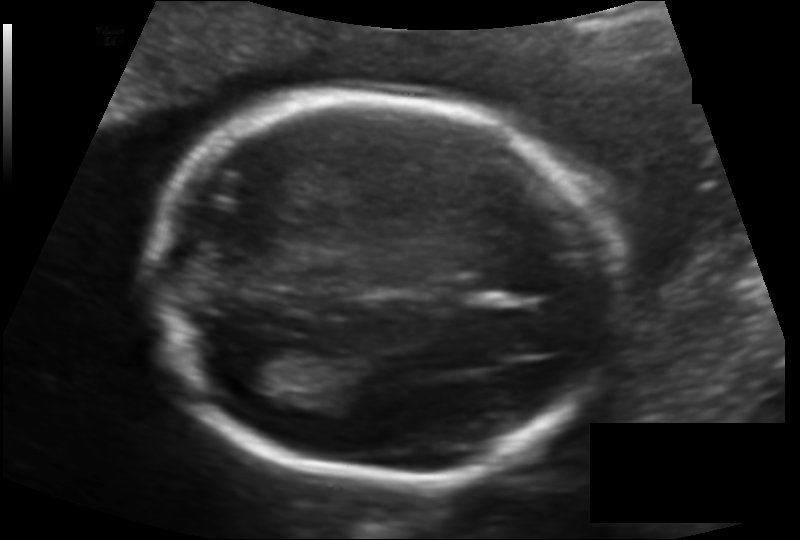
Fetal head ultrasound. Image width: 102.7 mm. Where is the lateral ventricle?

Lateral ventricle bounding box: [231,338,321,403]